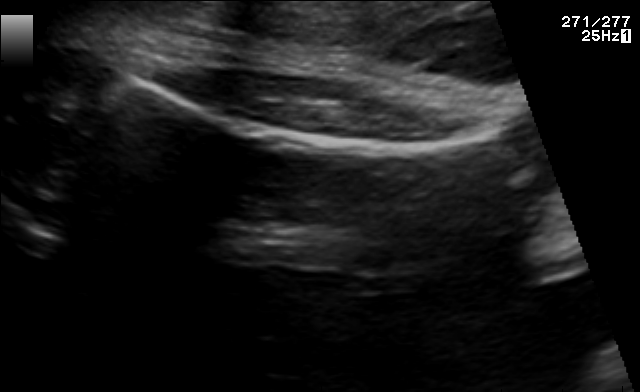
This is a 2D ultrasound frame. Does it show fetal abdomen, fetal brain, fetal femur, fetal thorax, maternal cervix, or other? If it's fetal brain and one of the three standard brain planes (trans-thalamic, trans-cerebellum, trans-ventricular), name which.

Fetal femur